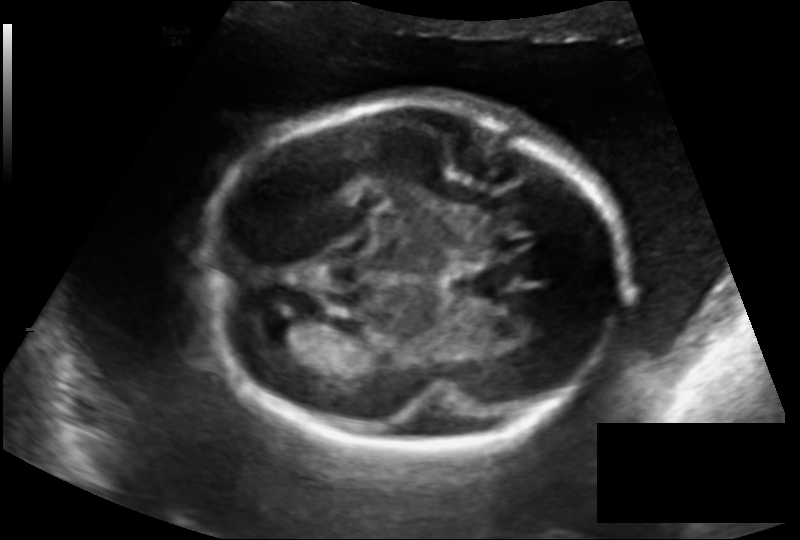
Measure the fetal head circumference shown in this ultrasound image. Image width: 129.7 mm.

Head circumference: 199.5 mm.